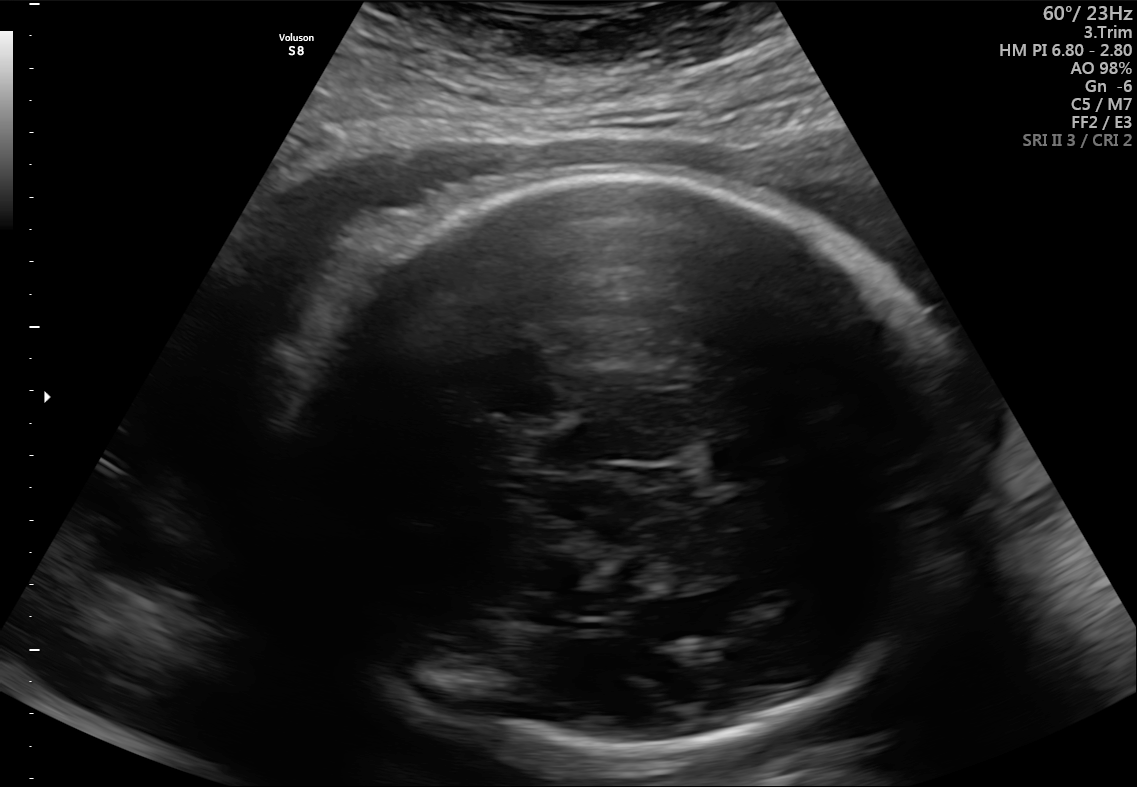
Which standard ultrasound plane is shown: fetal abdomen, fetal brain, fetal femur, fetal thorax, maternal cervix, or other? If it's fetal brain and one of the three standard brain planes (trans-thalamic, trans-cerebellum, trans-ventricular), name which.

Fetal brain (trans-thalamic plane)